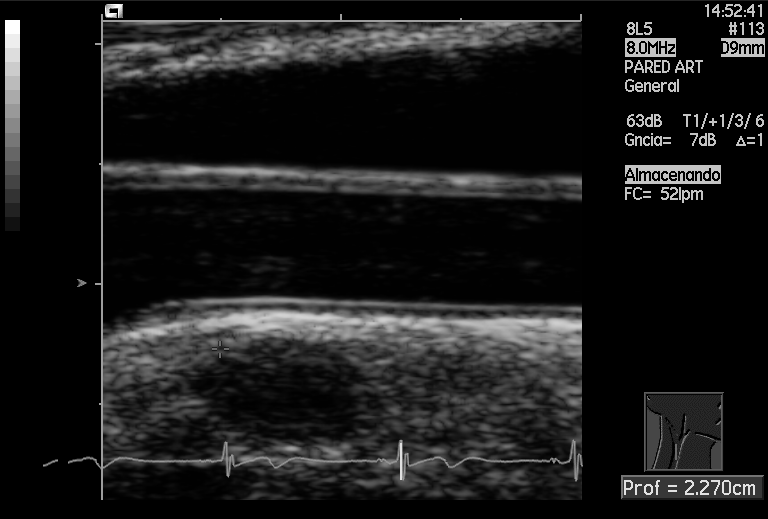
Which standard ultrasound plane is shown: fetal abdomen, fetal brain, fetal femur, fetal thorax, maternal cervix, or other? If it's fetal brain and one of the three standard brain planes (trans-thalamic, trans-cerebellum, trans-ventricular), name which.

Other